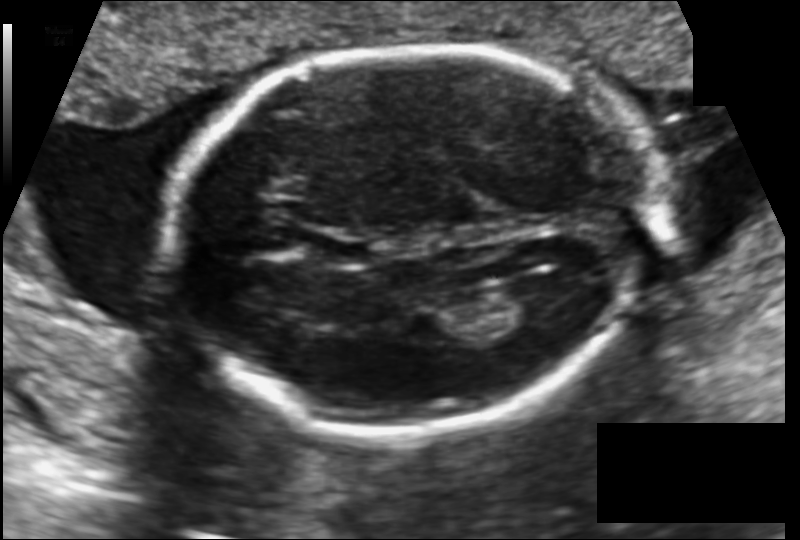
Estimate the fetal head circumference from this 2D ultrasound. Image width: 106.0 mm.

Head circumference: 187.2 mm.